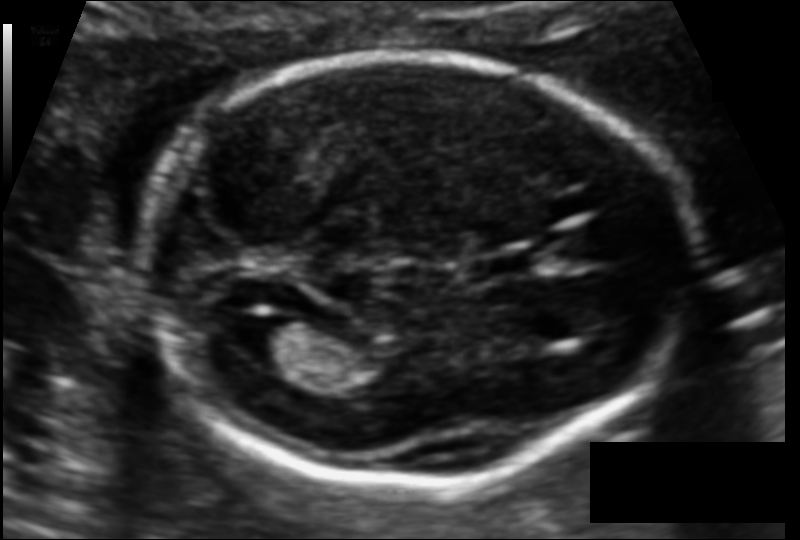
In this fetal head ultrasound, give the bounding box of the fetal head. Image width: 85.1 mm.

[139,56,696,482]